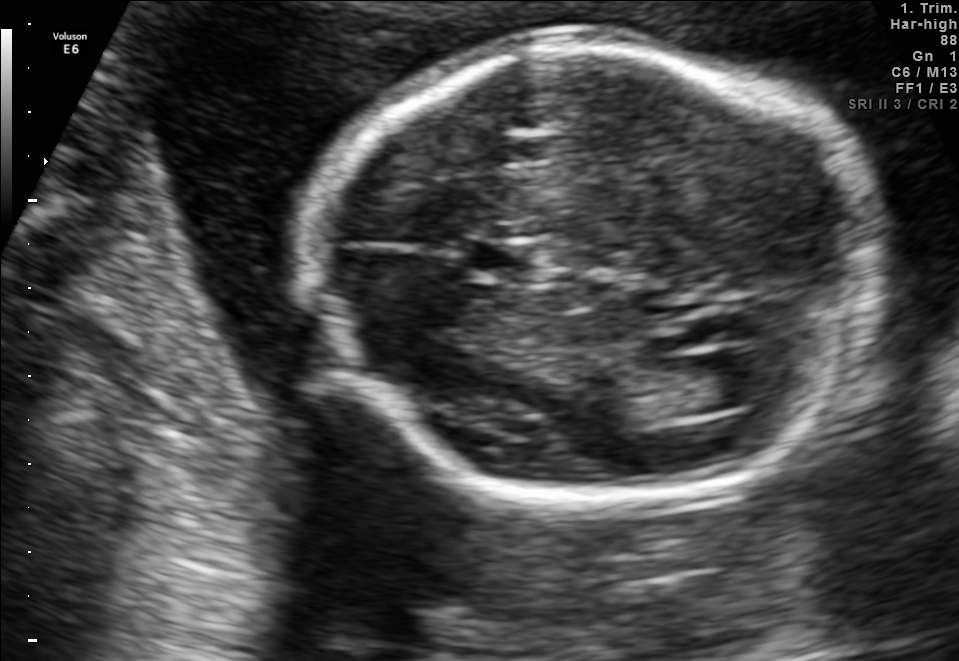
In this fetal brain, trans-ventricular plane, give bounding boxes for the head outline, cavum septum pellucidum (CSP), and lateral ventricle (LV), where visible.

Head: [298,35,897,514]
CSP: [471,241,539,282]
Lateral ventricle: [690,340,793,415]